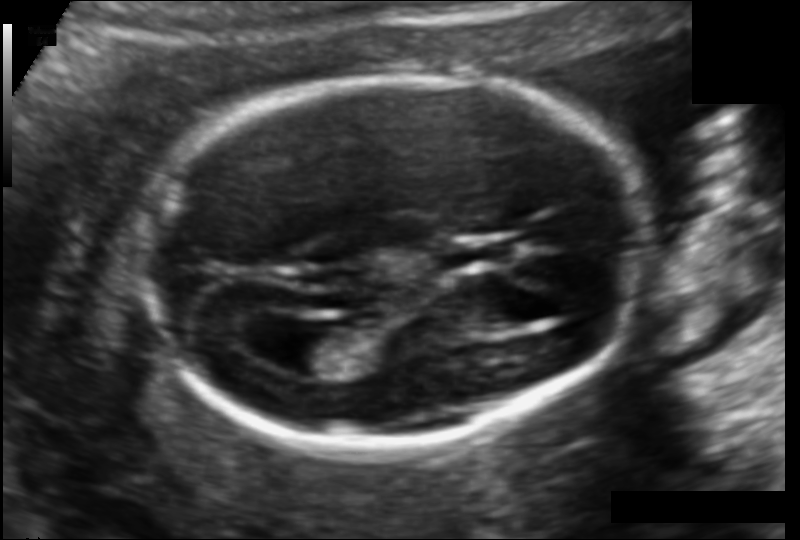
Fetal head ultrasound. Image width: 91.5 mm. Locate the cavum septum pellucidum.

CSP: [443,234,512,272]